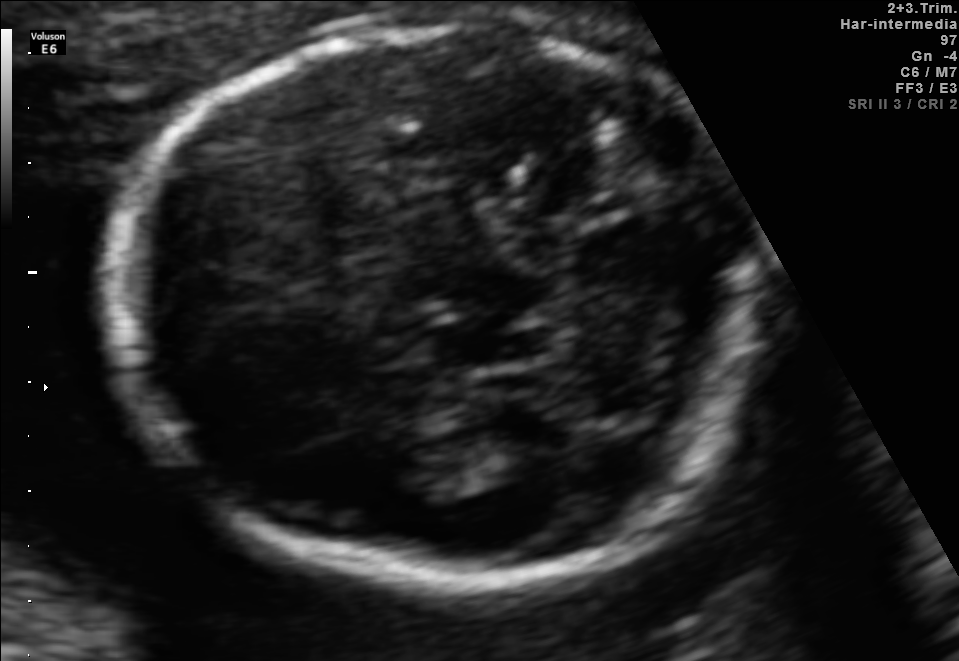
In this fetal brain, trans-thalamic plane, give the bounding box of the fetal head.

[110,18,763,583]